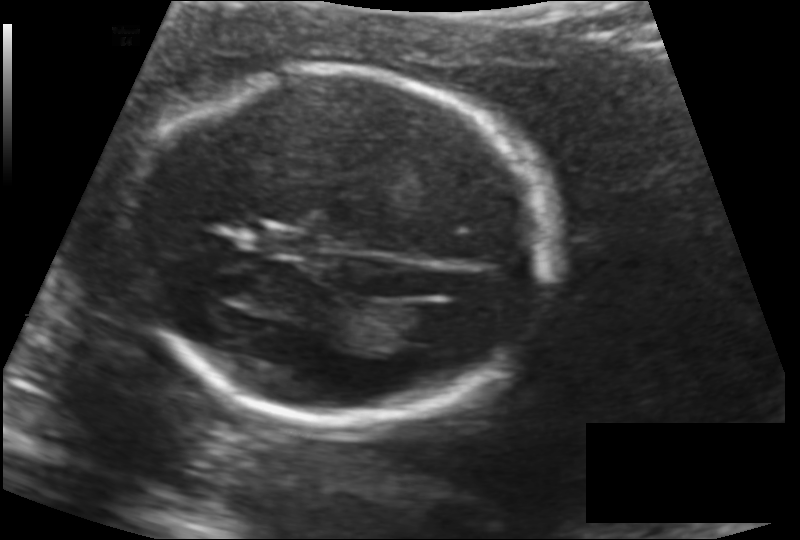
Fetal head ultrasound. Image width: 105.6 mm. Give [x1,y1,x2,y2] bounding boxes for each visible structure among: fetal head, CSP, LV.

Head: [136,67,546,429]
CSP: [265,231,310,256]
Lateral ventricle: [393,303,454,343]